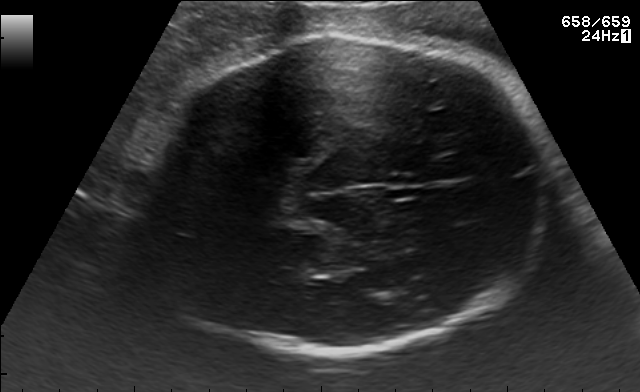
In this fetal brain, trans-thalamic plane, give the bounding box of the fetal head.

[120,37,552,351]